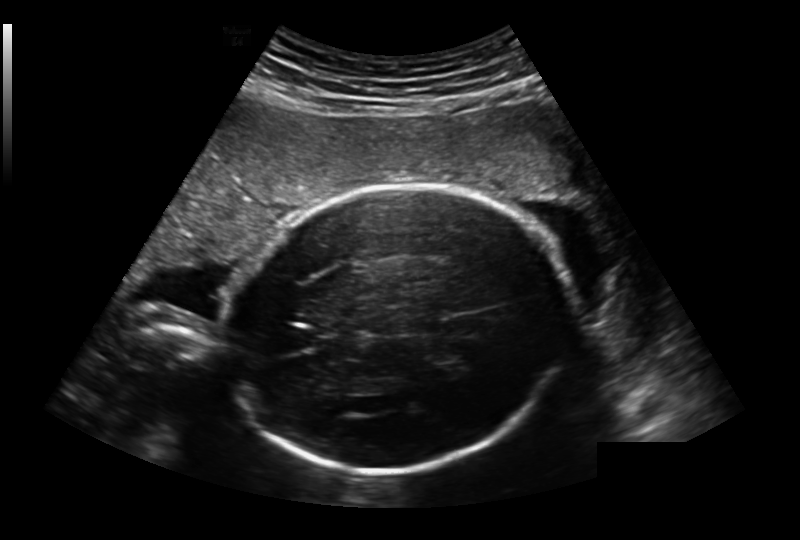
Estimate the fetal head circumference from this 2D ultrasound.

Head circumference: 240.9 mm (image width 188.6 mm).